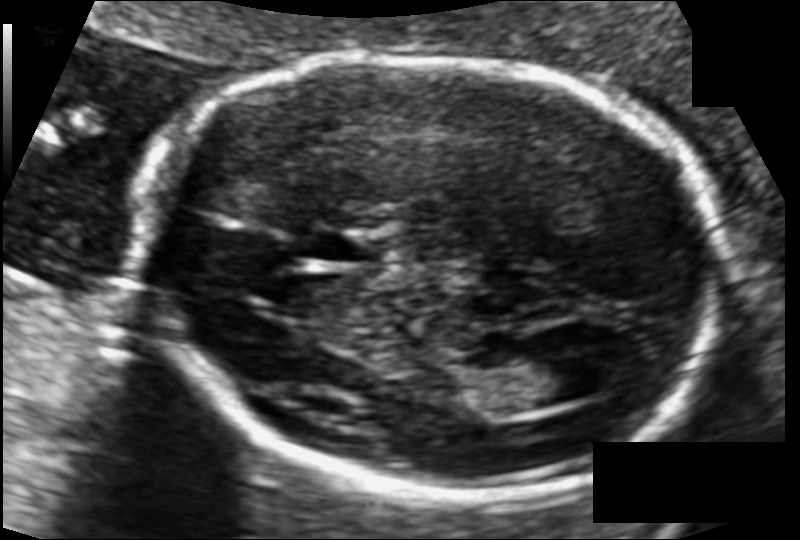
What is the fetal head circumference? Image width is 81.0 mm.

172.0 mm